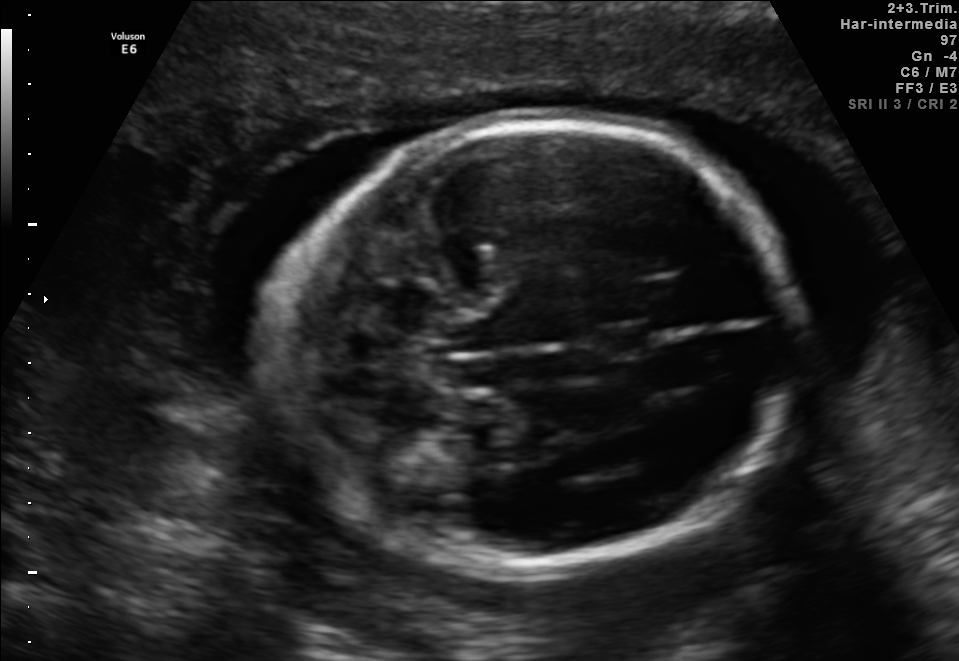
Fetal brain, trans-cerebellum plane. Give [x1,y1,x2,y2] bounding boxes for each visible structure among: fetal head, CSP, LV.

Head: [275,114,790,575]
CSP: [587,320,657,364]